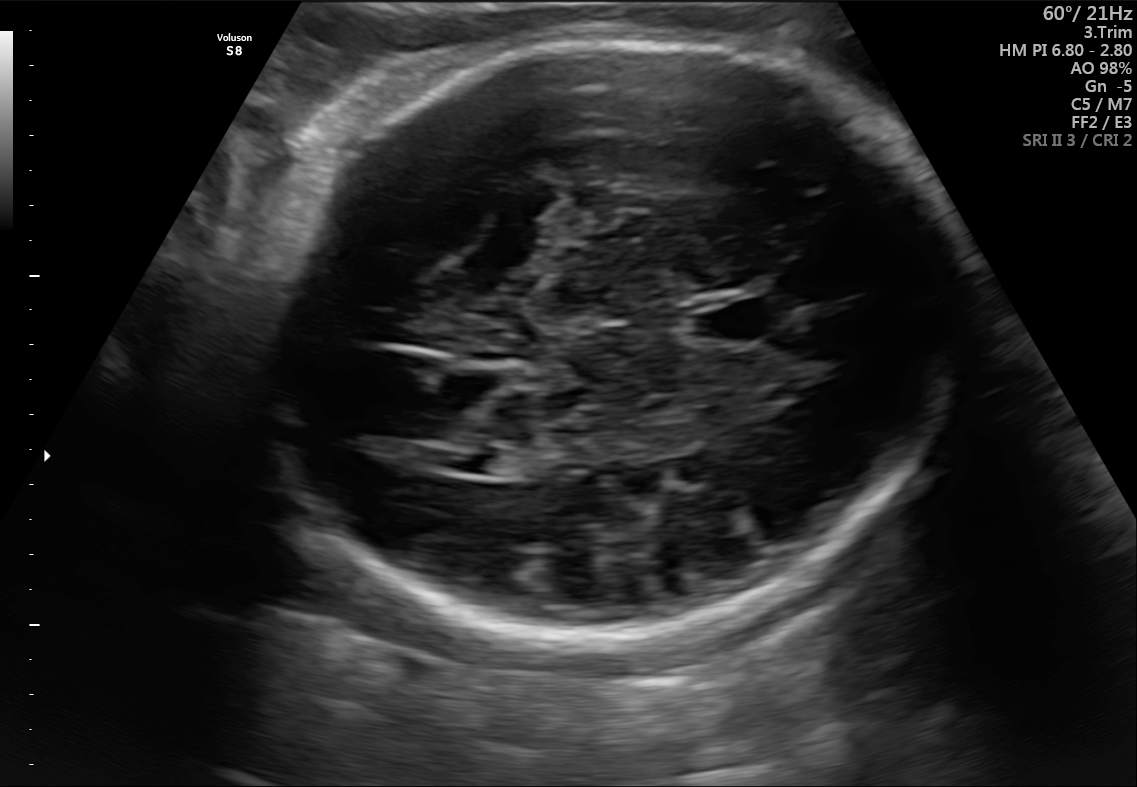
In this fetal brain, trans-ventricular plane, give bounding boxes for the head outline, cavum septum pellucidum (CSP), and lateral ventricle (LV), where visible.

Head: [245,35,982,645]
CSP: [690,304,765,341]
Lateral ventricle: [446,448,500,476]